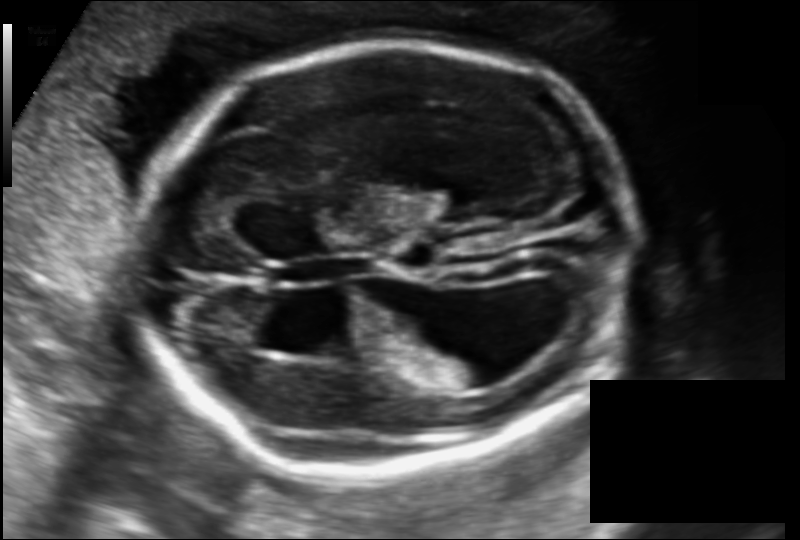
Measure the fetal head circumference shown in this ultrasound image. Image width: 112.8 mm.

Head circumference: 213.5 mm.